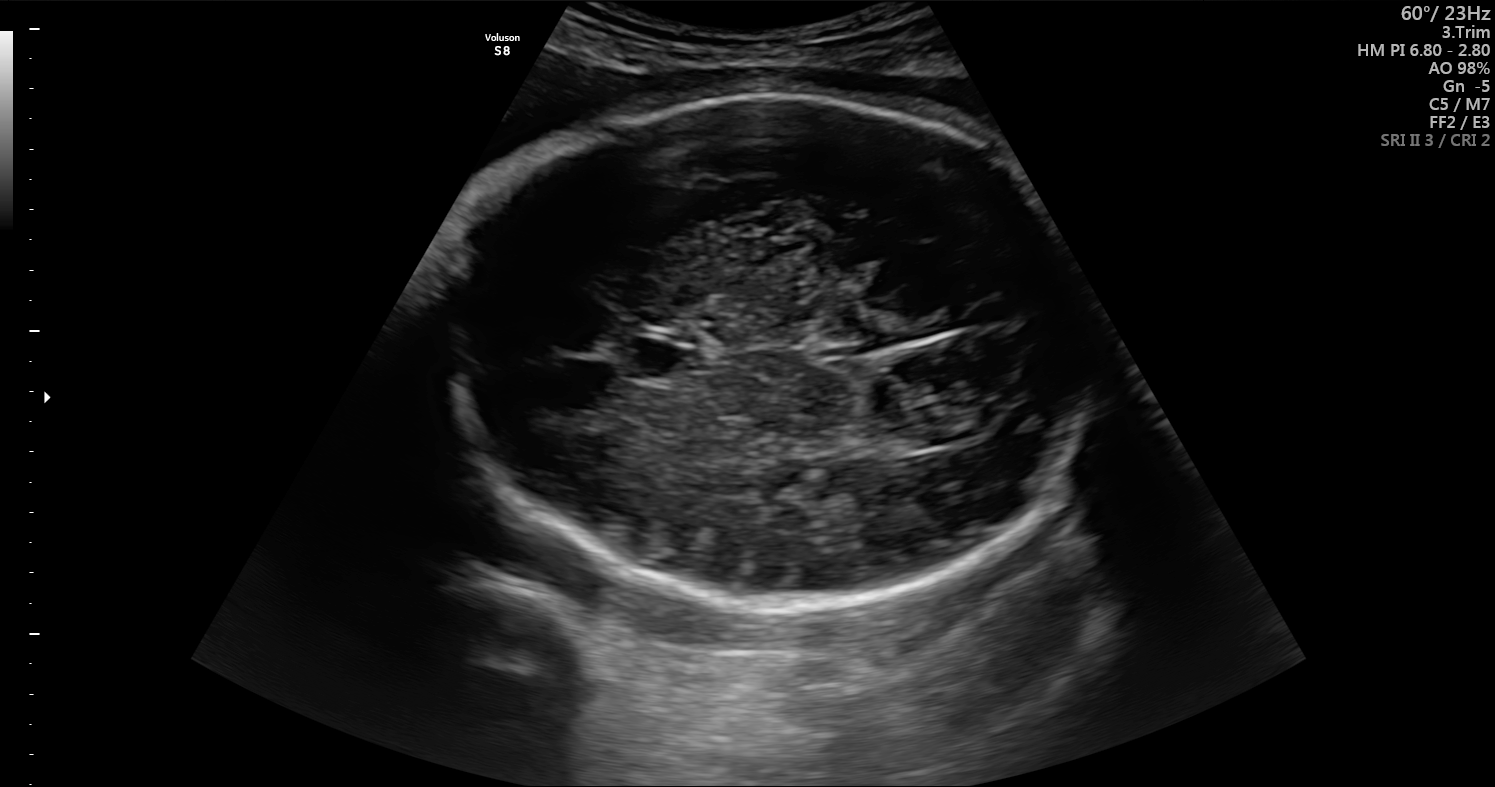
Identify the standard plane in this ultrasound image: fetal abdomen, fetal brain, fetal femur, fetal thorax, maternal cervix, or other. If it's fetal brain and one of the three standard brain planes (trans-thalamic, trans-cerebellum, trans-ventricular), name which.

Fetal brain (trans-thalamic plane)